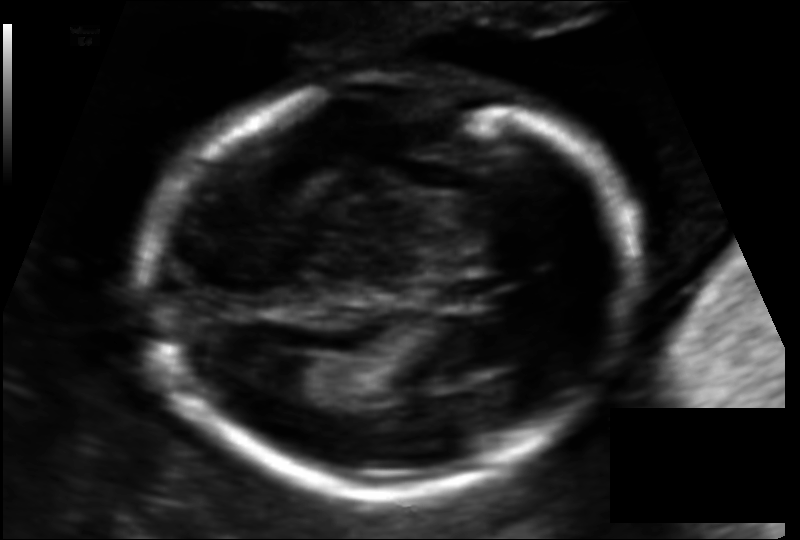
Fetal head ultrasound. Image width: 92.3 mm. Where is the lateral ventricle?

Lateral ventricle bounding box: [255,352,339,403]